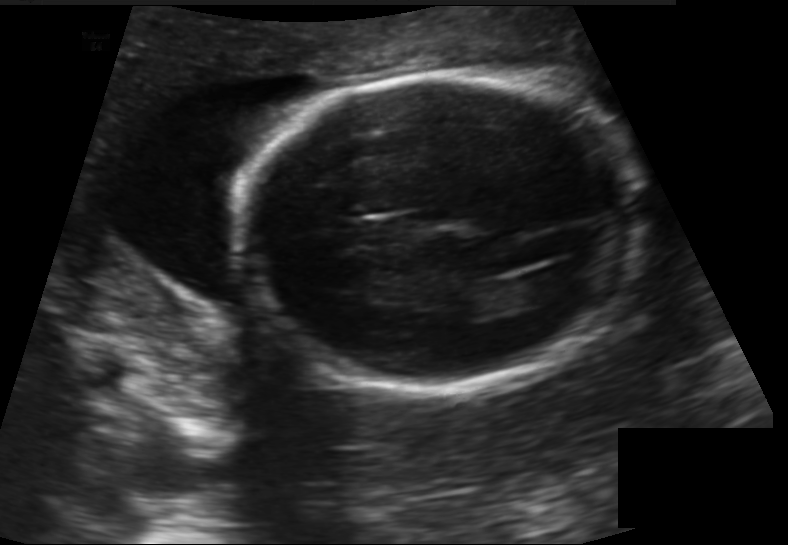
In this fetal head ultrasound, give the bounding box of the fetal head. Image width: 122.2 mm.

[237,73,633,387]